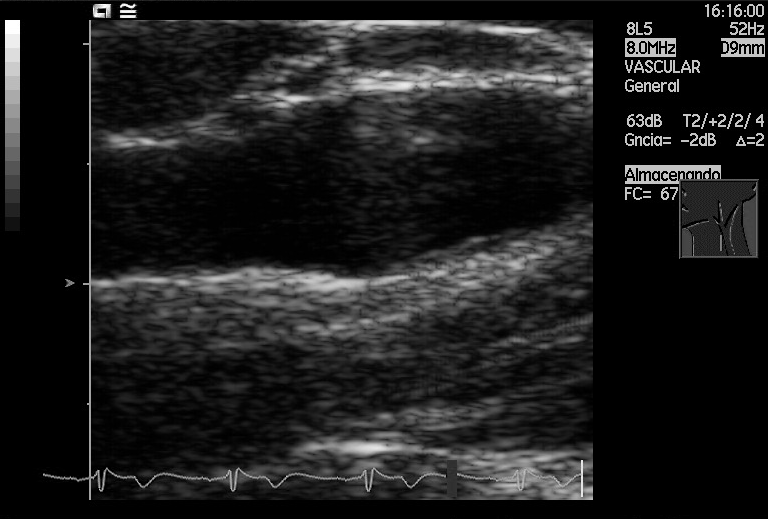
Identify the standard plane in this ultrasound image: fetal abdomen, fetal brain, fetal femur, fetal thorax, maternal cervix, or other. If it's fetal brain and one of the three standard brain planes (trans-thalamic, trans-cerebellum, trans-ventricular), name which.

Other